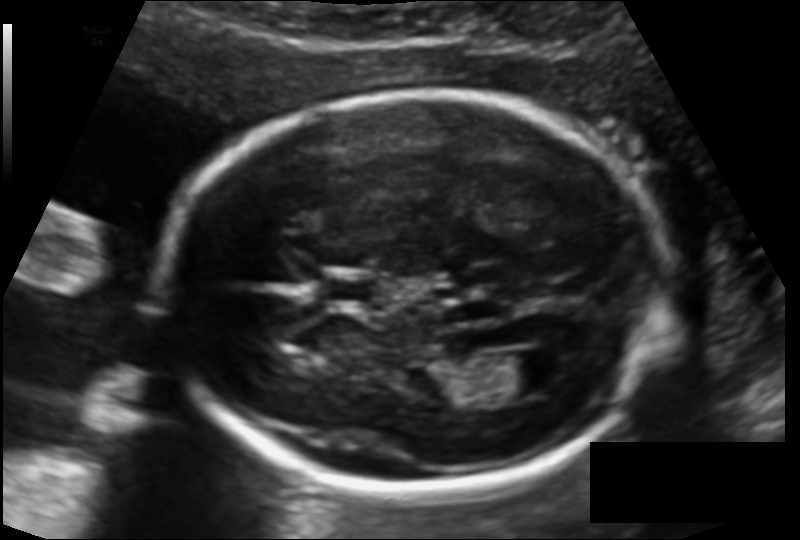
In this fetal head ultrasound, give the bounding box of the cavum septum pellucidum. Image width: 101.2 mm.

[321,273,374,306]